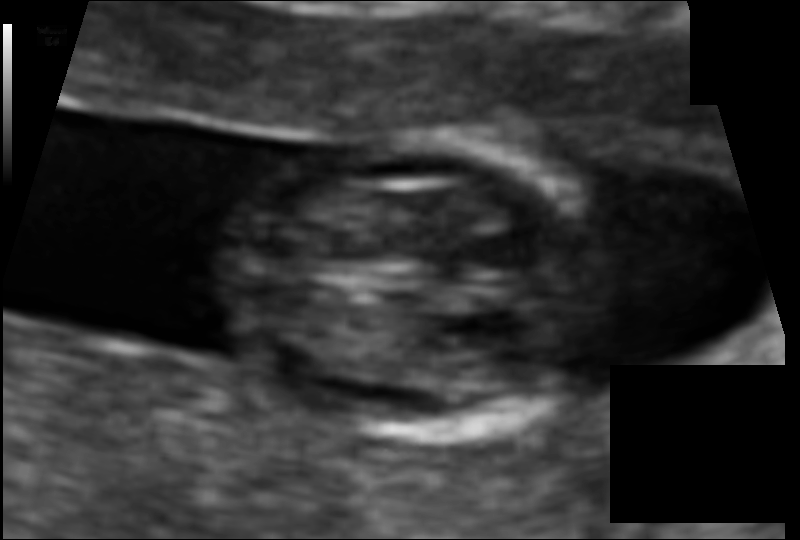
In this fetal head ultrasound, give bounding boxes for the head outline, cavum septum pellucidum (CSP), and lateral ventricle (LV), where visible. Image width: 53.7 mm.

Head: [228,138,606,441]